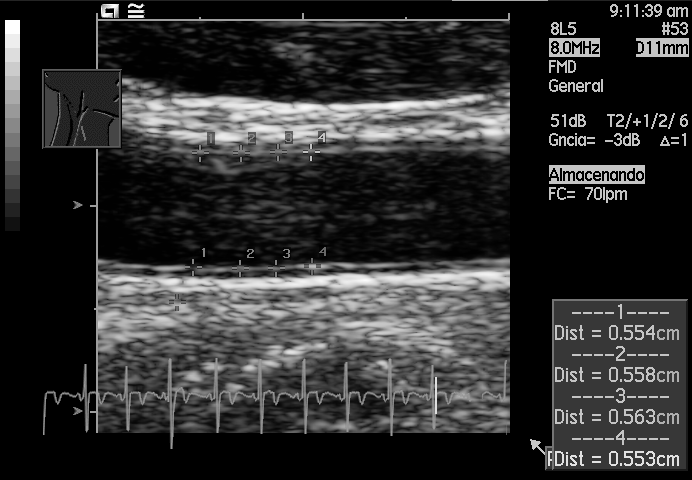
This is a 2D ultrasound frame. Does it show fetal abdomen, fetal brain, fetal femur, fetal thorax, maternal cervix, or other? If it's fetal brain and one of the three standard brain planes (trans-thalamic, trans-cerebellum, trans-ventricular), name which.

Other